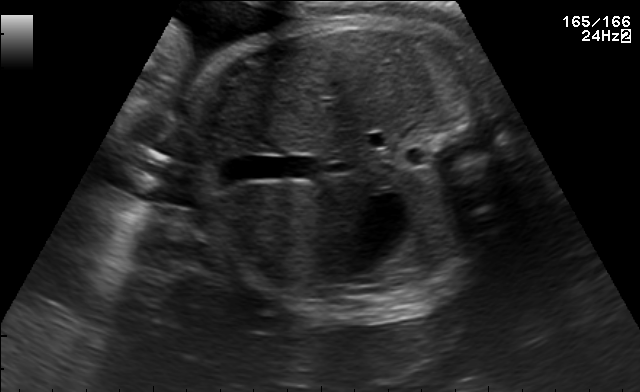
Classify this ultrasound image as one of these — fetal abdomen, fetal brain, fetal femur, fetal thorax, maternal cervix, or other. If it's fetal brain and one of the three standard brain planes (trans-thalamic, trans-cerebellum, trans-ventricular), name which.

Fetal abdomen